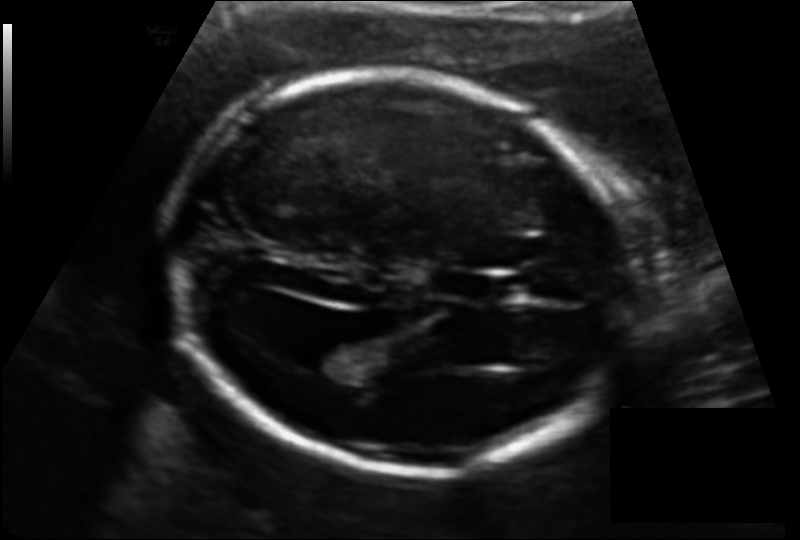
In this fetal head ultrasound, give bounding boxes for the head outline, cavum septum pellucidum (CSP), and lateral ventricle (LV), where visible. Image width: 104.7 mm.

Head: [163,75,636,471]
CSP: [436,267,508,304]
Lateral ventricle: [288,329,364,383]